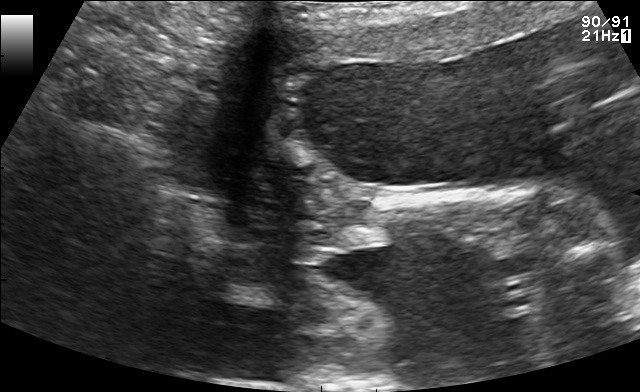
Classify this ultrasound image as one of these — fetal abdomen, fetal brain, fetal femur, fetal thorax, maternal cervix, or other. If it's fetal brain and one of the three standard brain planes (trans-thalamic, trans-cerebellum, trans-ventricular), name which.

Other